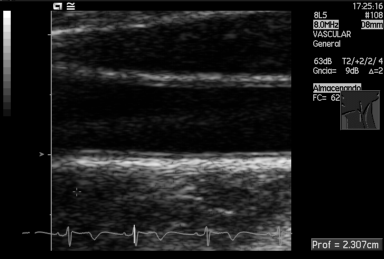
Classify this ultrasound image as one of these — fetal abdomen, fetal brain, fetal femur, fetal thorax, maternal cervix, or other. If it's fetal brain and one of the three standard brain planes (trans-thalamic, trans-cerebellum, trans-ventricular), name which.

Other